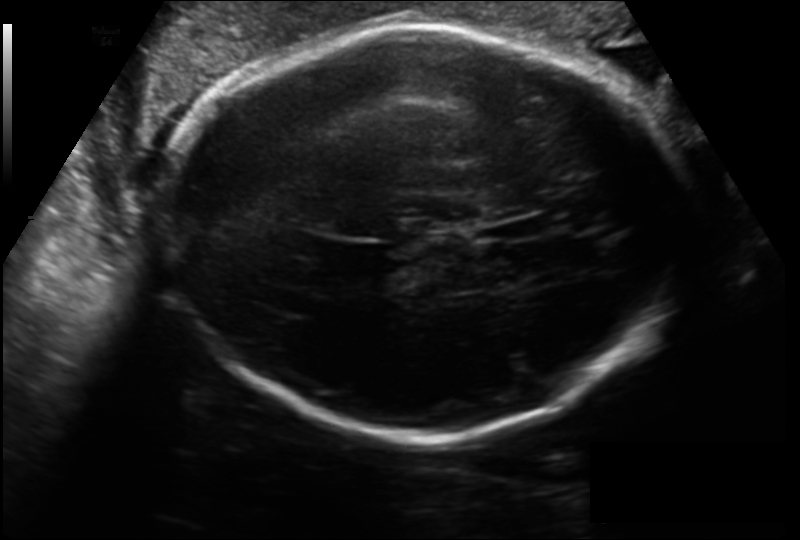
What is the fetal head circumference? Image width is 158.9 mm.

298.6 mm